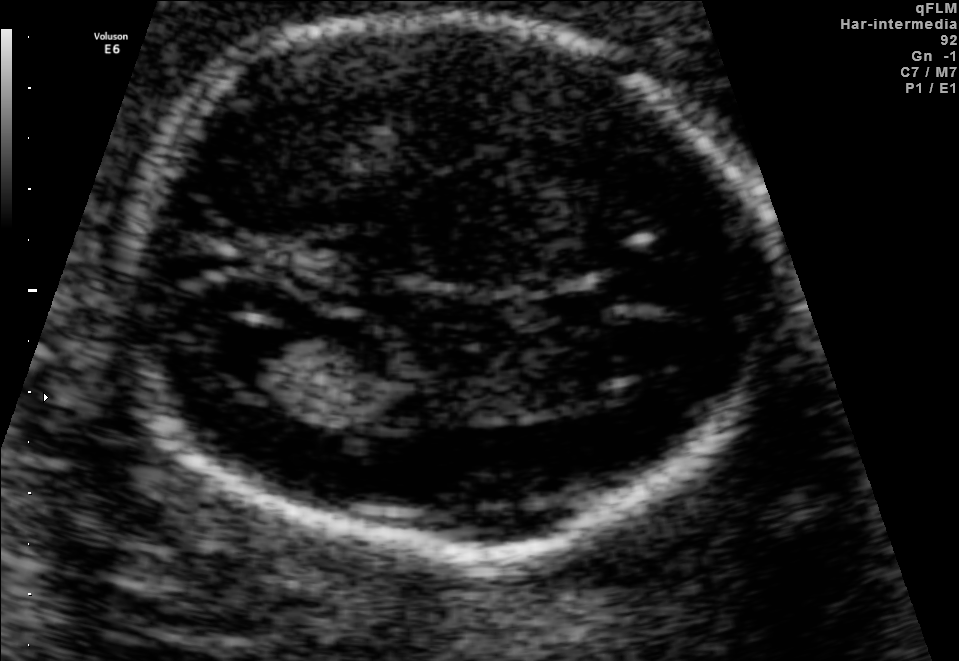
Fetal brain, trans-ventricular plane. Give [x1,y1,x2,y2] bounding boxes for each visible structure among: fetal head, CSP, LV.

Head: [100,6,783,571]
Lateral ventricle: [190,307,298,392]